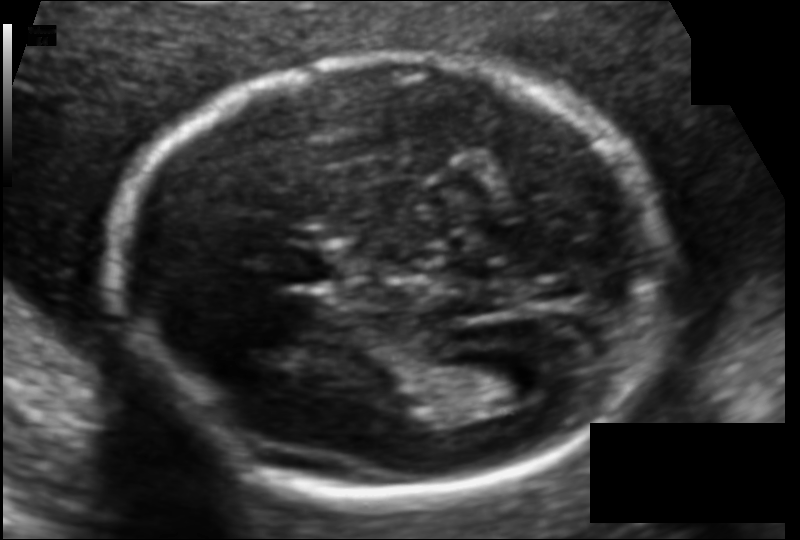
From this fetal ultrasound, estimate the head circumference (image width 83.5 mm).

Head circumference: 166.9 mm.